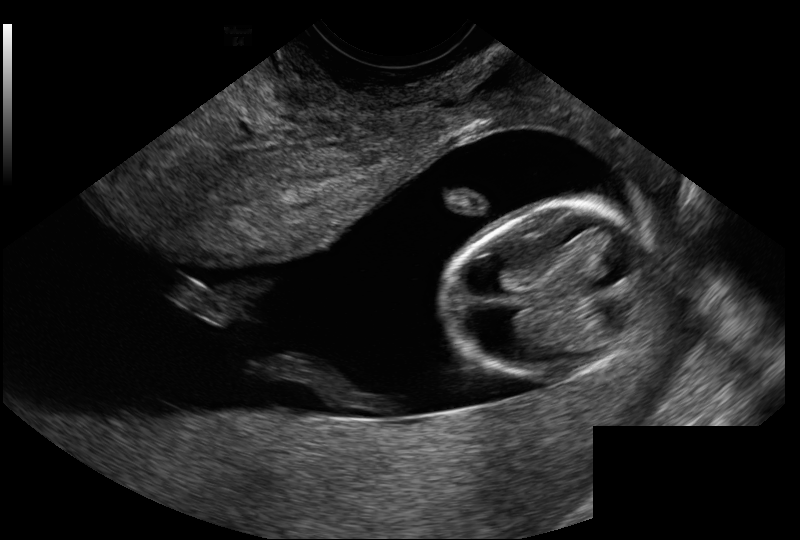
From this fetal ultrasound, estimate the head circumference (image width 91.5 mm).

Head circumference: 69.8 mm.